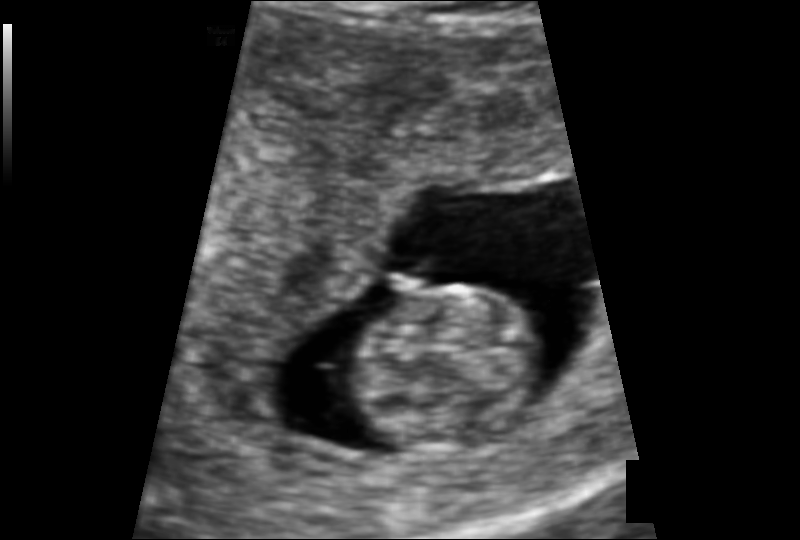
In this fetal head ultrasound, give bounding boxes for the head outline, cavum septum pellucidum (CSP), and lateral ventricle (LV), where visible. Image width: 87.5 mm.

Head: [355,285,546,453]